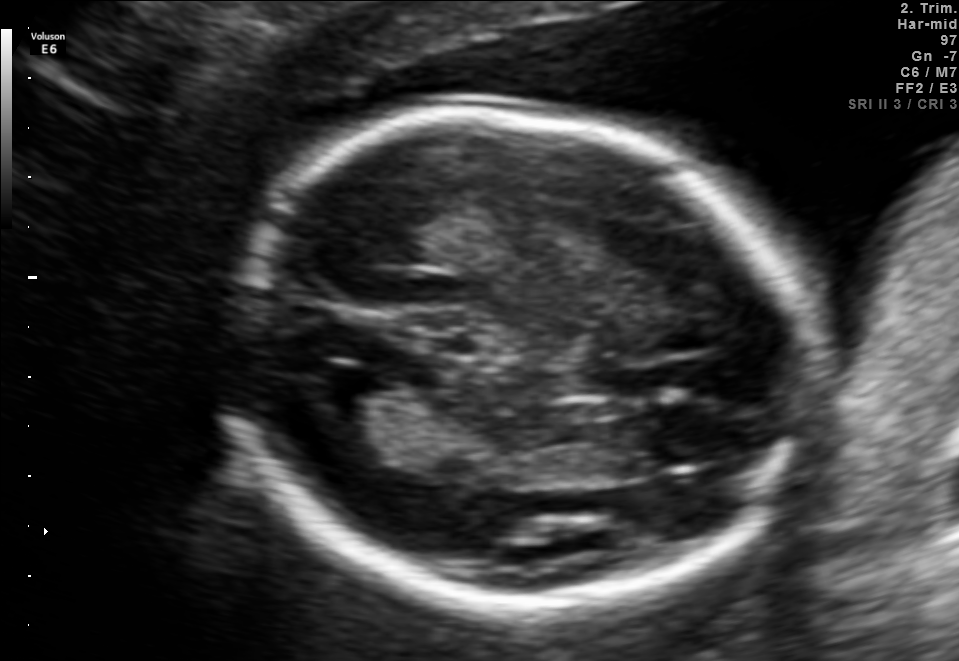
Fetal brain, trans-thalamic plane. Locate the fetal head.

Head: [218,113,815,600]